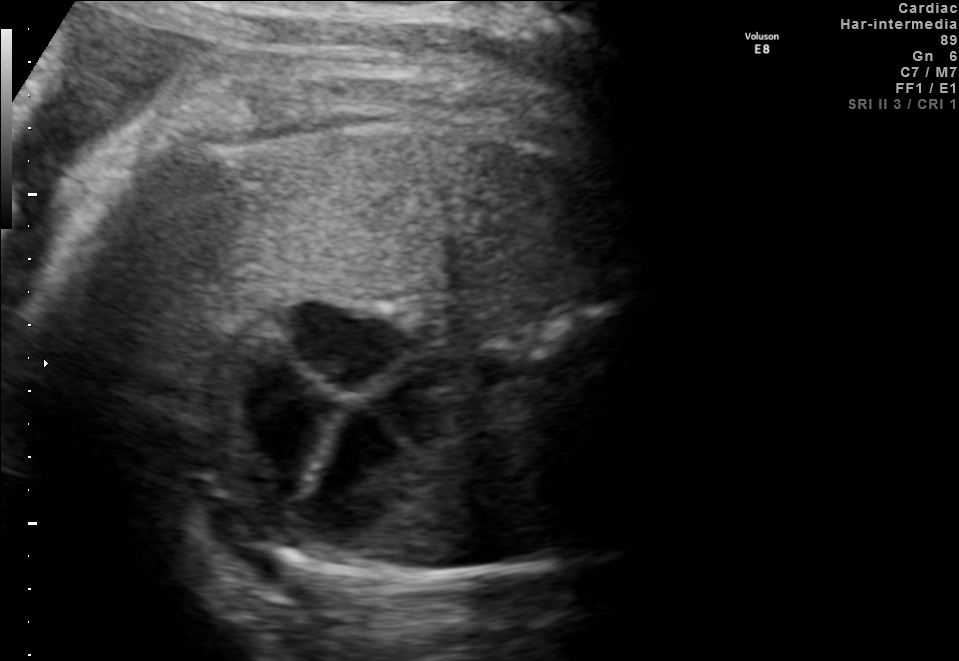
Classify this ultrasound image as one of these — fetal abdomen, fetal brain, fetal femur, fetal thorax, maternal cervix, or other. If it's fetal brain and one of the three standard brain planes (trans-thalamic, trans-cerebellum, trans-ventricular), name which.

Fetal thorax